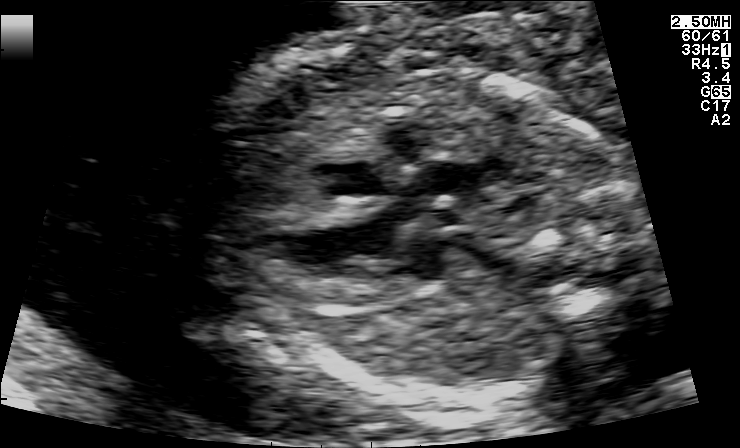
Classify this ultrasound image as one of these — fetal abdomen, fetal brain, fetal femur, fetal thorax, maternal cervix, or other. If it's fetal brain and one of the three standard brain planes (trans-thalamic, trans-cerebellum, trans-ventricular), name which.

Other